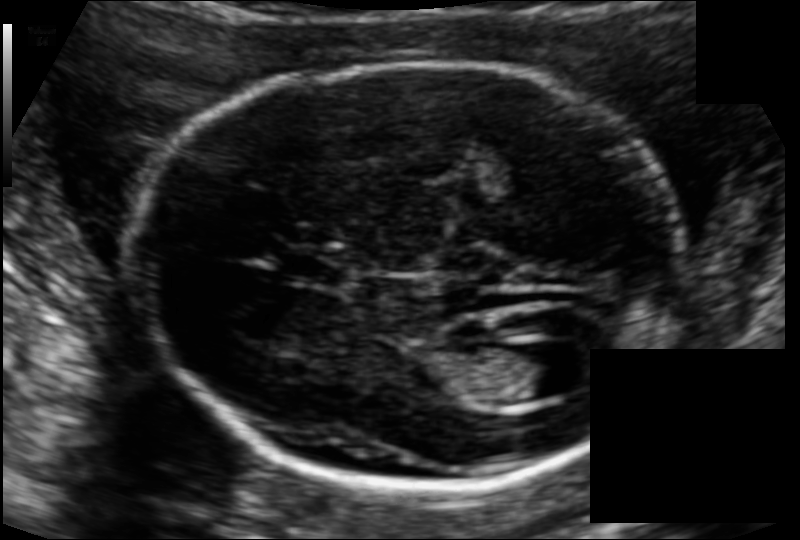
In this fetal head ultrasound, give the bounding box of the lateral ventricle. Image width: 88.5 mm.

[497,338,581,404]